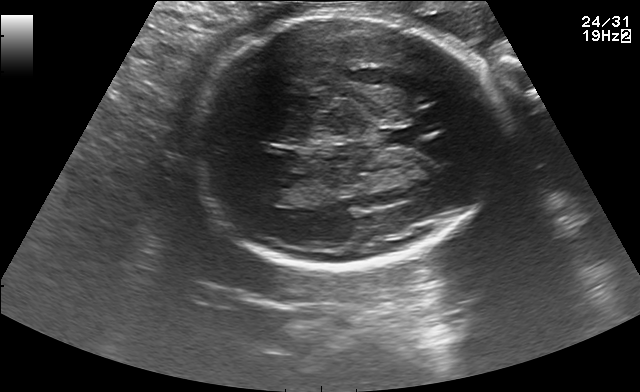
In this fetal brain, trans-thalamic plane, give bounding boxes for the head outline, cavum septum pellucidum (CSP), and lateral ventricle (LV), where visible.

Head: [193,12,495,269]
CSP: [380,124,417,148]
Lateral ventricle: [253,179,301,207]